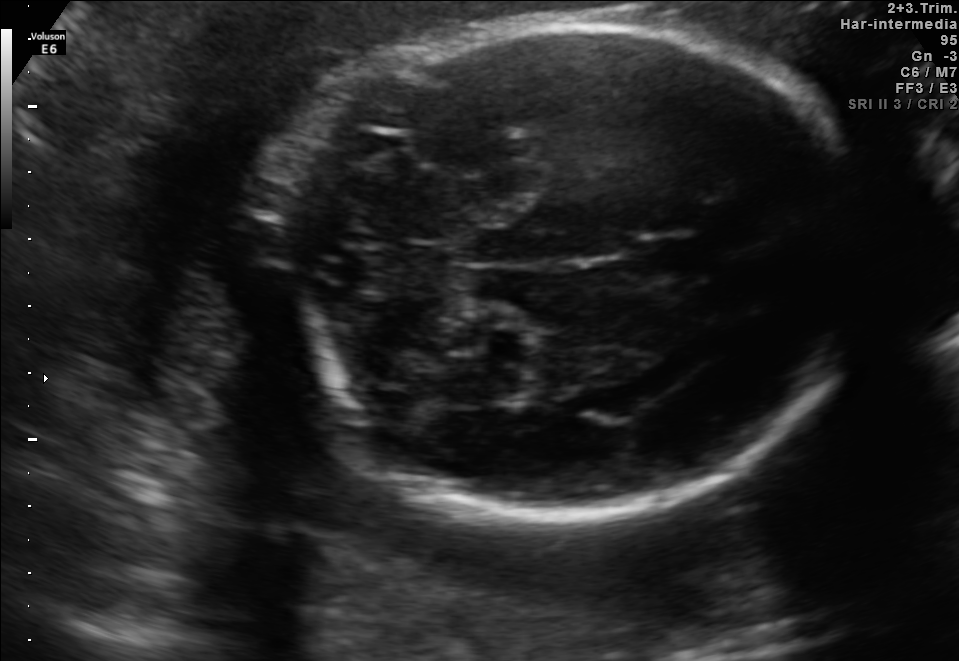
In this fetal brain, trans-cerebellum plane, give the bounding box of the fetal head.

[252,23,867,522]